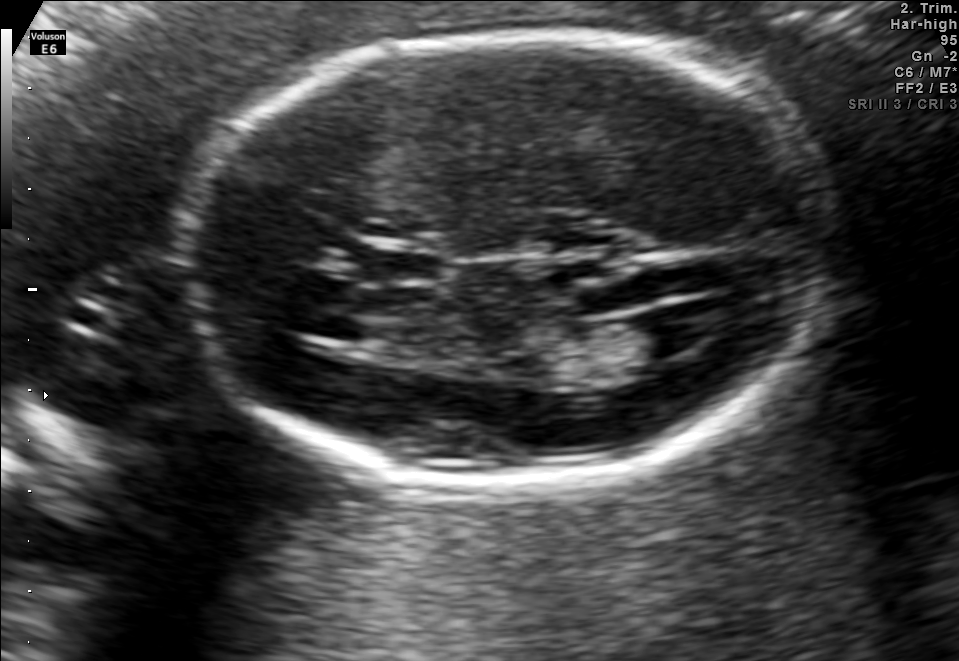
In this fetal brain, trans-ventricular plane, give bounding boxes for the head outline, cavum septum pellucidum (CSP), and lateral ventricle (LV), where visible.

Head: [166,25,843,494]
CSP: [387,251,438,281]
Lateral ventricle: [631,298,715,361]